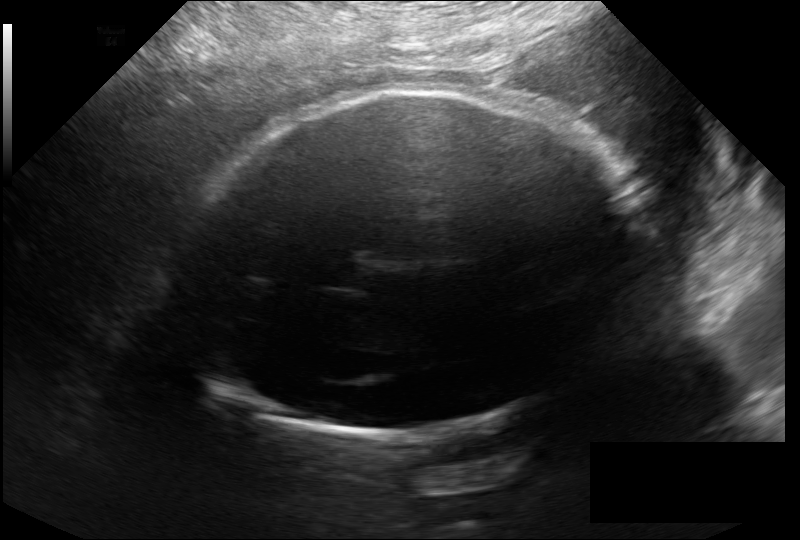
What is the fetal head circumference? Image width is 196.9 mm.

320.0 mm